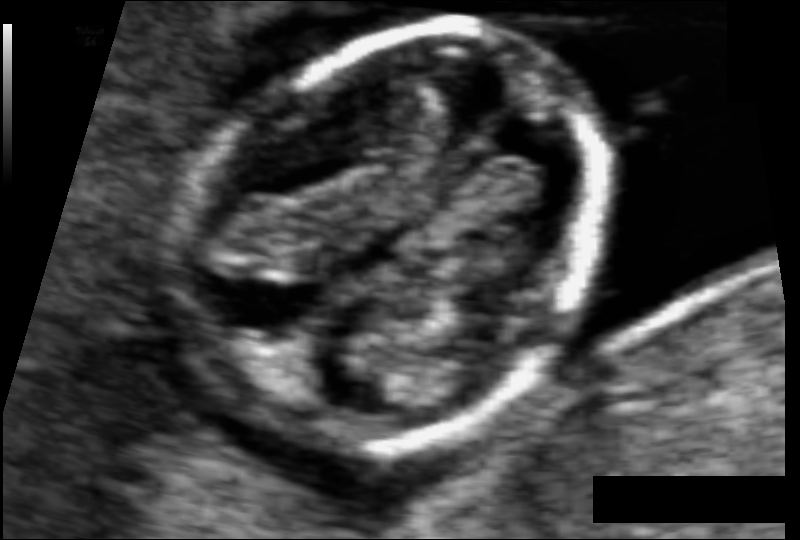
Estimate the fetal head circumference from this 2D ultrasound.

Head circumference: 82.9 mm (image width 47.6 mm).